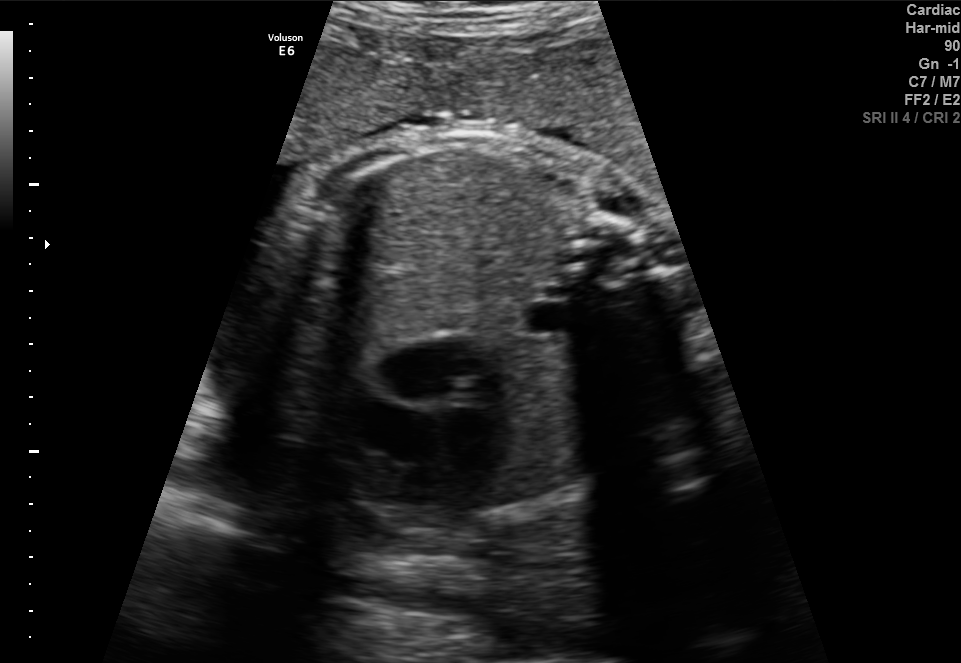
Classify this ultrasound image as one of these — fetal abdomen, fetal brain, fetal femur, fetal thorax, maternal cervix, or other. If it's fetal brain and one of the three standard brain planes (trans-thalamic, trans-cerebellum, trans-ventricular), name which.

Fetal thorax